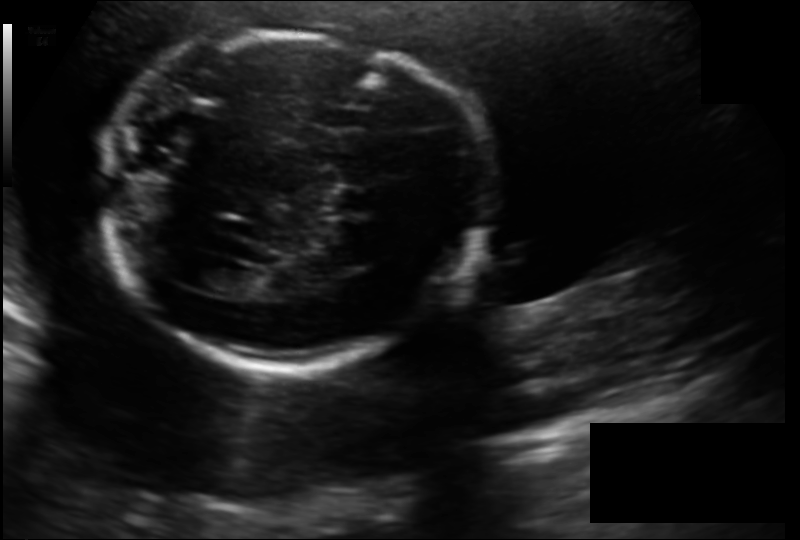
Fetal head ultrasound. Image width: 126.7 mm. Locate the lateral ventricle.

Lateral ventricle: [191,260,244,297]